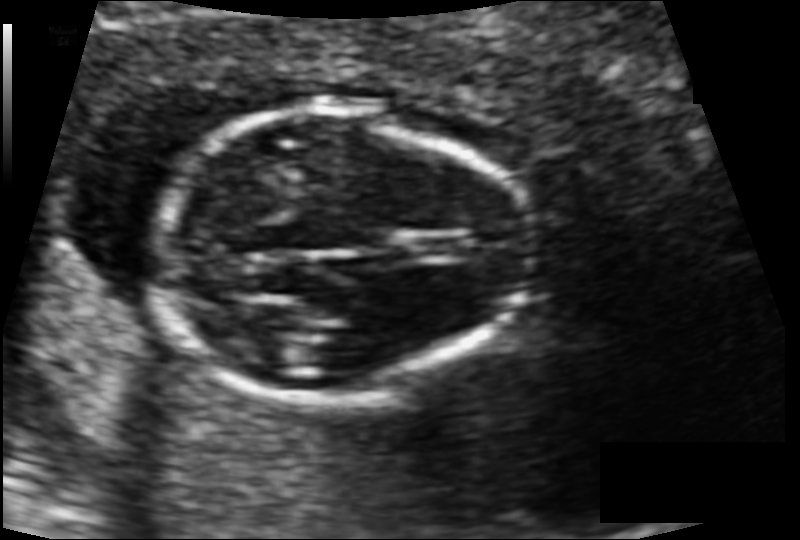
Fetal head ultrasound. Image width: 71.4 mm. Give [x1,y1,x2,y2] bounding boxes for each visible structure among: fetal head, CSP, LV.

Head: [152,101,536,399]